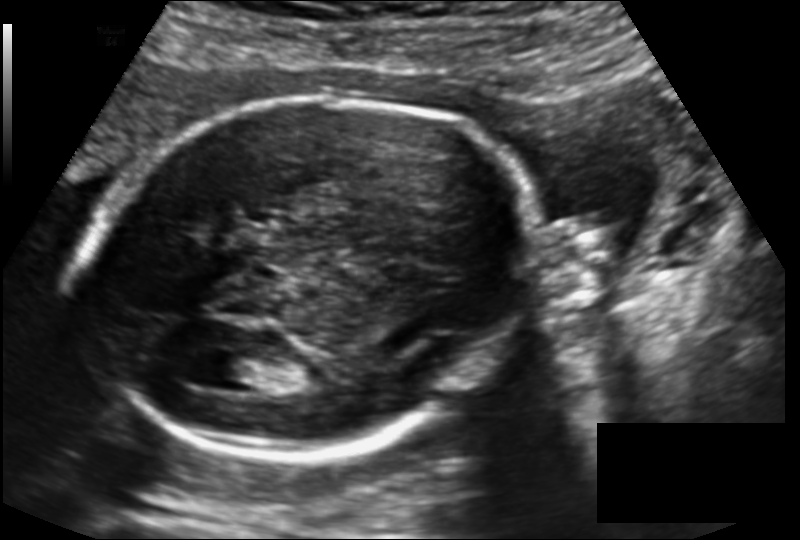
In this fetal head ultrasound, give the bounding box of the lateral ventricle. Image width: 114.3 mm.

[205,350,269,389]